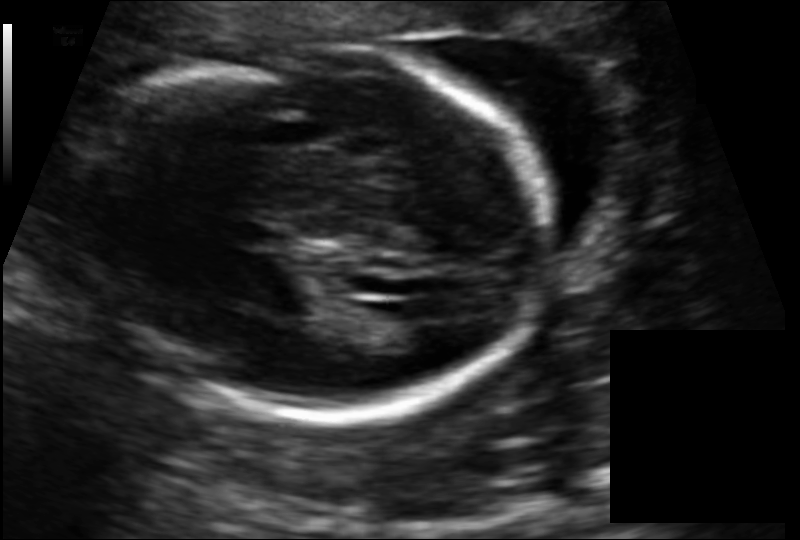
Fetal head ultrasound. Image width: 108.7 mm. Locate the fetal head.

Head: [96,47,551,418]